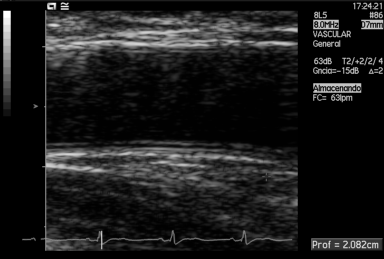
This is a 2D ultrasound frame. Does it show fetal abdomen, fetal brain, fetal femur, fetal thorax, maternal cervix, or other? If it's fetal brain and one of the three standard brain planes (trans-thalamic, trans-cerebellum, trans-ventricular), name which.

Other